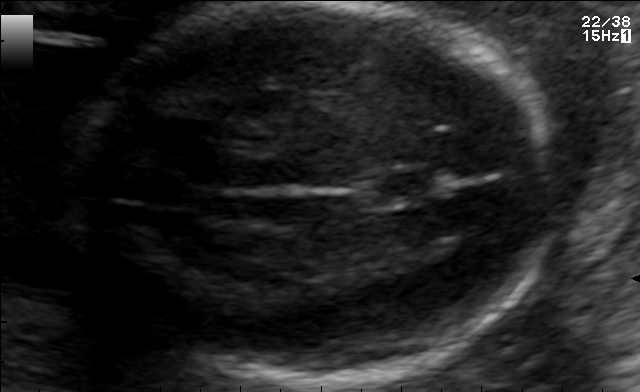
In this fetal brain, trans-thalamic plane, give bounding boxes for the head outline, cavum septum pellucidum (CSP), and lateral ventricle (LV), where visible.

Head: [64,4,557,383]
CSP: [365,166,442,206]